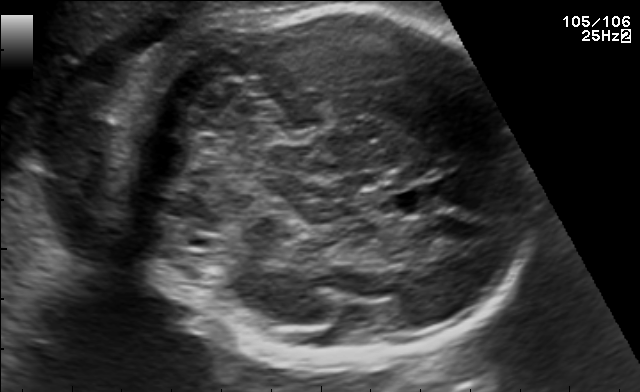
In this fetal brain, trans-cerebellum plane, give bounding boxes for the head outline, cavum septum pellucidum (CSP), and lateral ventricle (LV), where visible.

Head: [135,5,519,371]